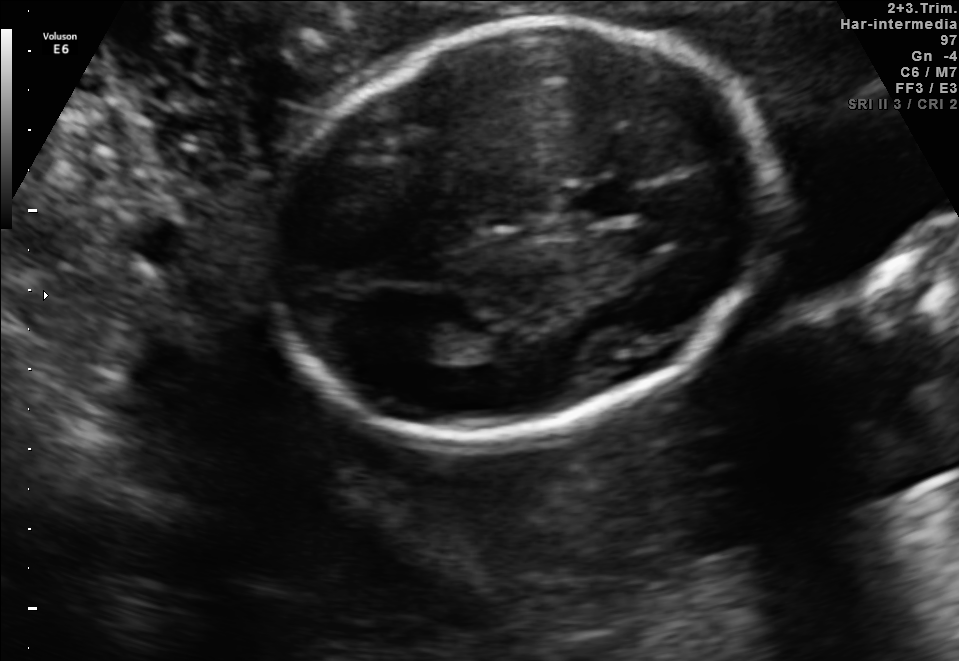
Fetal brain, trans-thalamic plane. Where is the fetal head?

Head bounding box: [272,23,767,438]